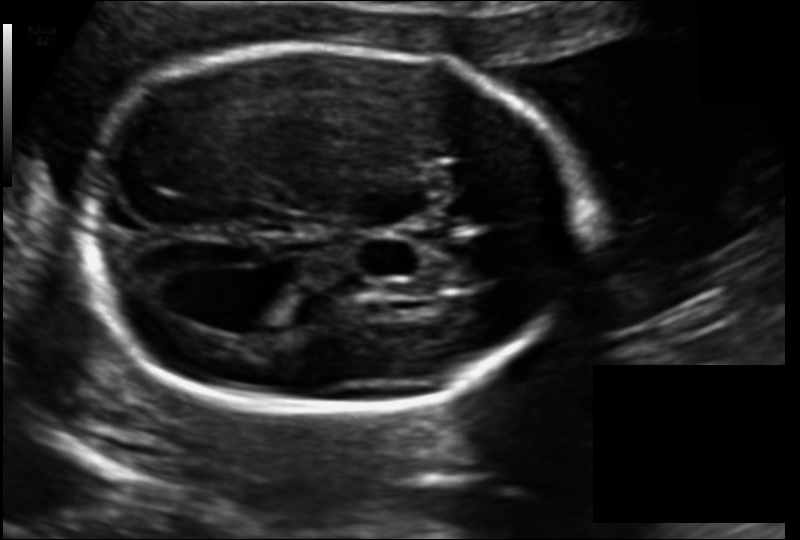
Fetal head ultrasound. Image width: 102.4 mm. Locate the fetal head and, if visible, the cavum septum pellucidum (CSP) and lateral ventricle (LV). Give bounding boxes as [x1,y1,x2,y2].

Head: [78,47,580,409]